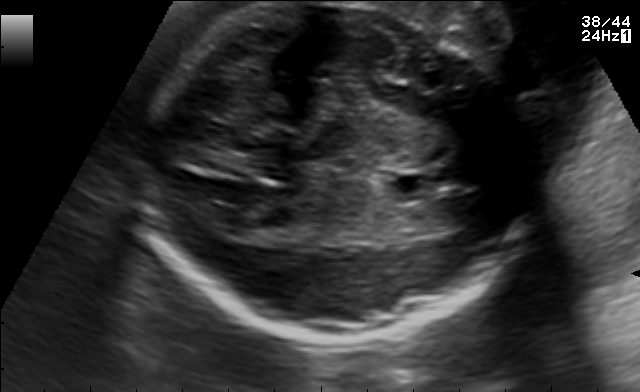
Identify the standard plane in this ultrasound image: fetal abdomen, fetal brain, fetal femur, fetal thorax, maternal cervix, or other. If it's fetal brain and one of the three standard brain planes (trans-thalamic, trans-cerebellum, trans-ventricular), name which.

Fetal brain (trans-ventricular plane)